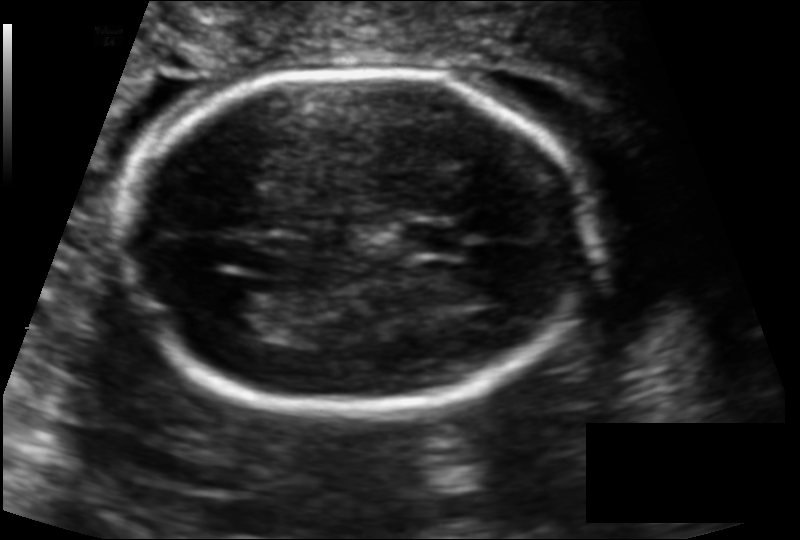
Fetal head ultrasound. Image width: 97.4 mm. Give [x1,y1,x2,y2] bounding boxes for each visible structure among: fetal head, CSP, LV.

Head: [122,69,593,413]
CSP: [398,222,465,256]
Lateral ventricle: [213,281,292,341]